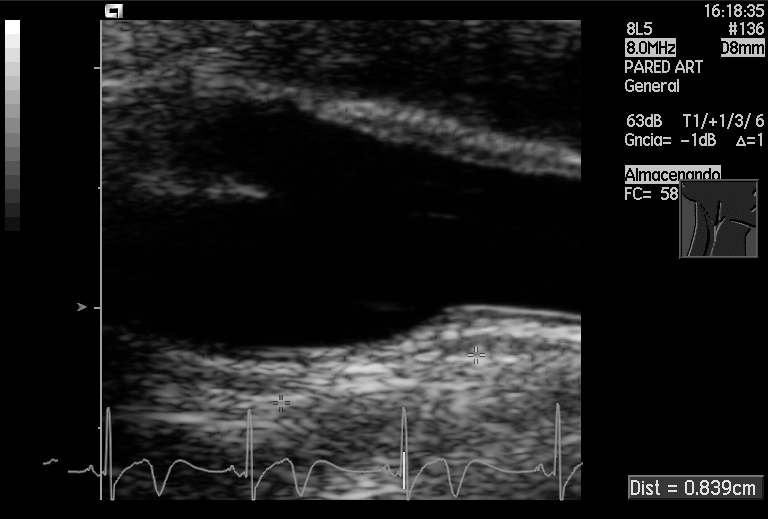
Identify the standard plane in this ultrasound image: fetal abdomen, fetal brain, fetal femur, fetal thorax, maternal cervix, or other. If it's fetal brain and one of the three standard brain planes (trans-thalamic, trans-cerebellum, trans-ventricular), name which.

Other